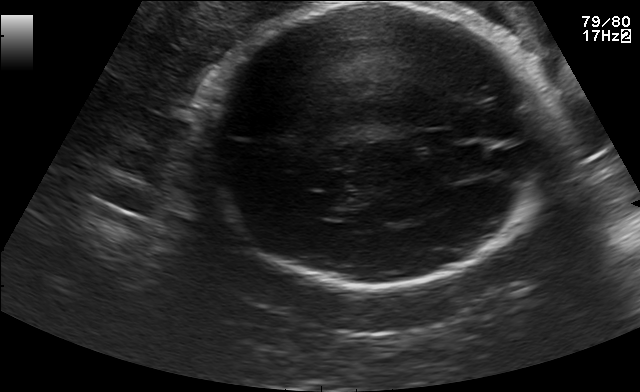
Fetal brain, trans-thalamic plane. Locate the fetal head.

Head: [198,3,547,288]